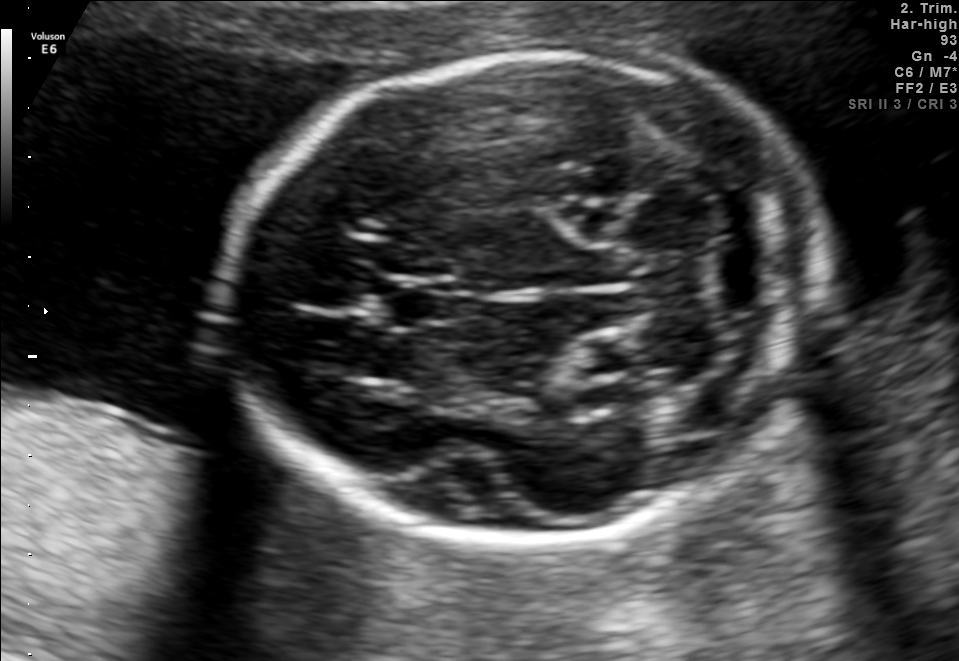
In this fetal brain, trans-cerebellum plane, give the bounding box of the cavum septum pellucidum.

[380,277,460,330]